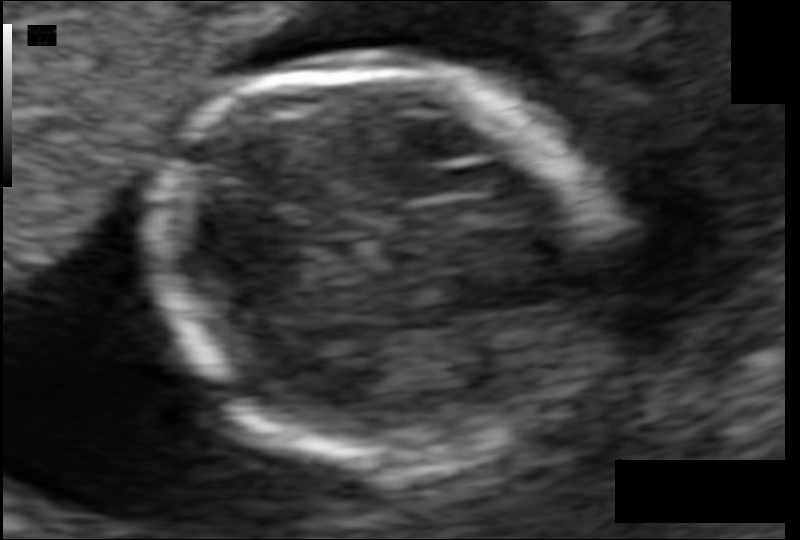
Measure the fetal head circumference shown in this ultrasound image. Image width: 58.1 mm.

Head circumference: 100.8 mm.